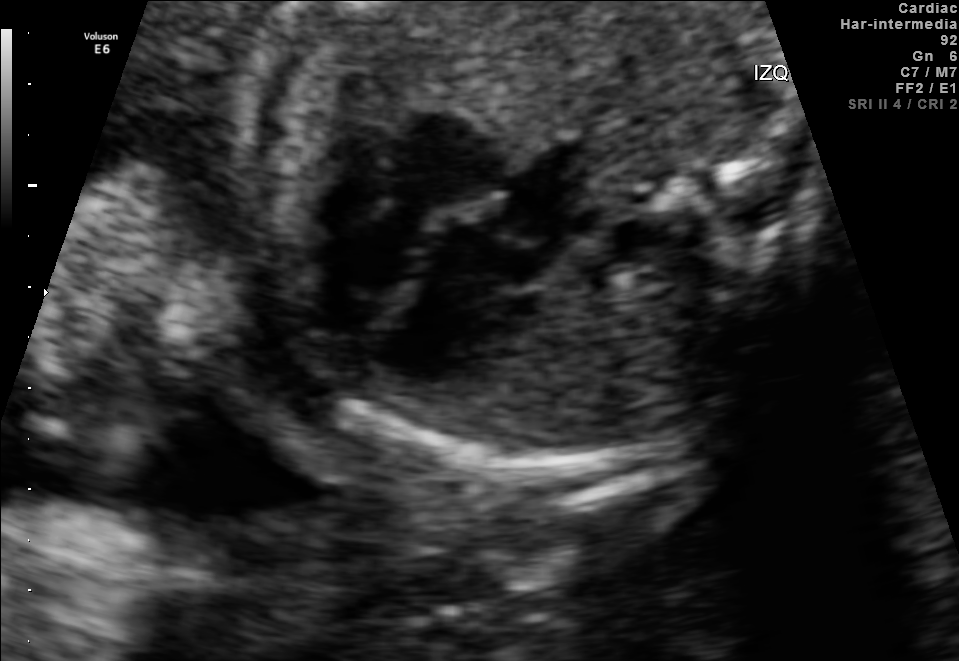
This is a 2D ultrasound frame. Does it show fetal abdomen, fetal brain, fetal femur, fetal thorax, maternal cervix, or other? If it's fetal brain and one of the three standard brain planes (trans-thalamic, trans-cerebellum, trans-ventricular), name which.

Fetal abdomen